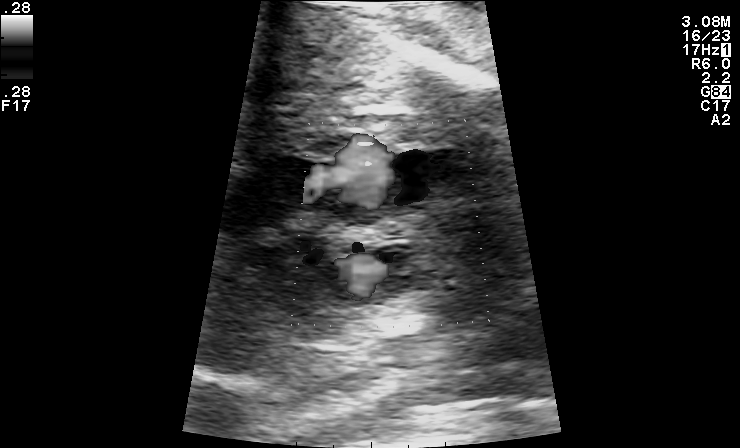
This is a 2D ultrasound frame. Does it show fetal abdomen, fetal brain, fetal femur, fetal thorax, maternal cervix, or other? If it's fetal brain and one of the three standard brain planes (trans-thalamic, trans-cerebellum, trans-ventricular), name which.

Other